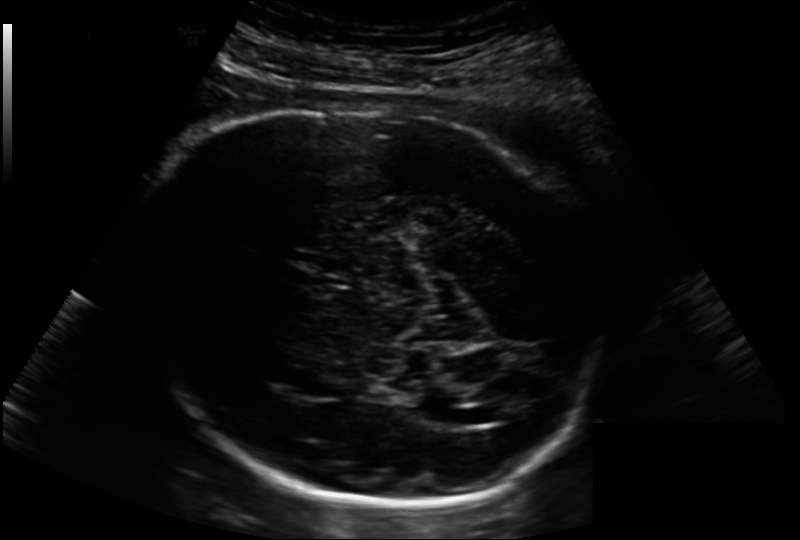
From this fetal ultrasound, estimate the head circumference (image width 161.6 mm).

Head circumference: 284.2 mm.